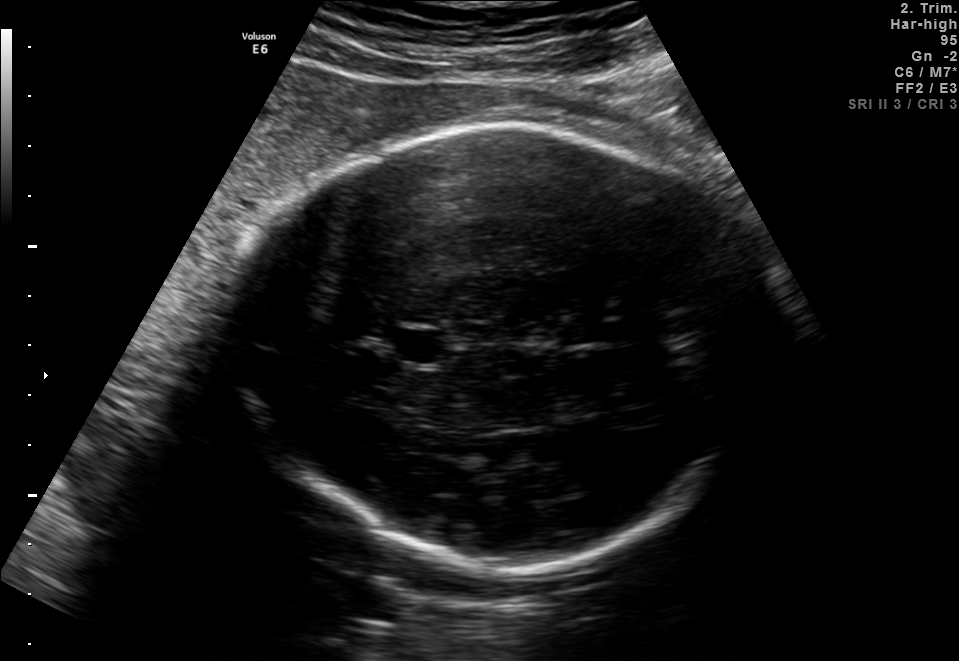
Fetal brain, trans-thalamic plane. Where is the fetal head?

Head bounding box: [227,127,760,564]